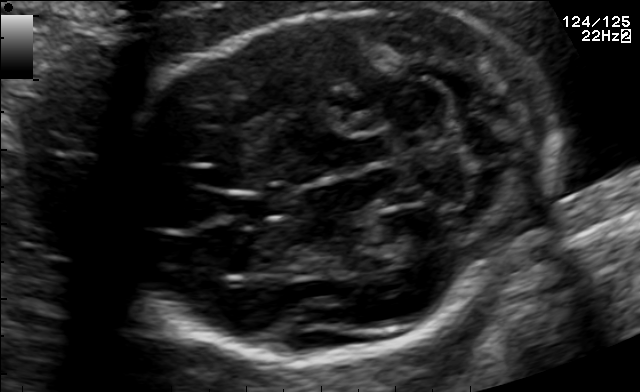
Fetal brain, trans-cerebellum plane. Locate the cavum septum pellucidum.

CSP: [229,189,284,222]